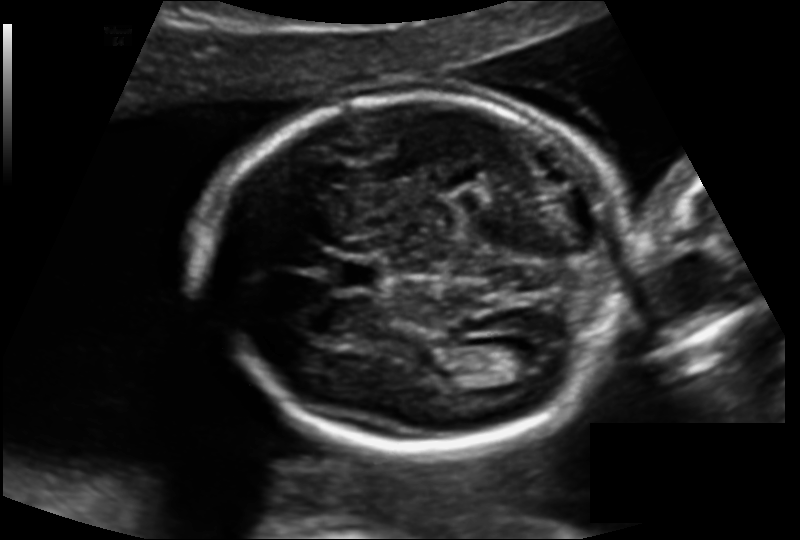
Fetal head ultrasound. Image width: 110.2 mm. Locate the fetal head and, if visible, the cavum septum pellucidum (CSP) and lateral ventricle (LV). Give bounding boxes as [x1,y1,x2,y2].

Head: [203,95,626,450]
CSP: [334,259,379,291]
Lateral ventricle: [484,337,540,374]